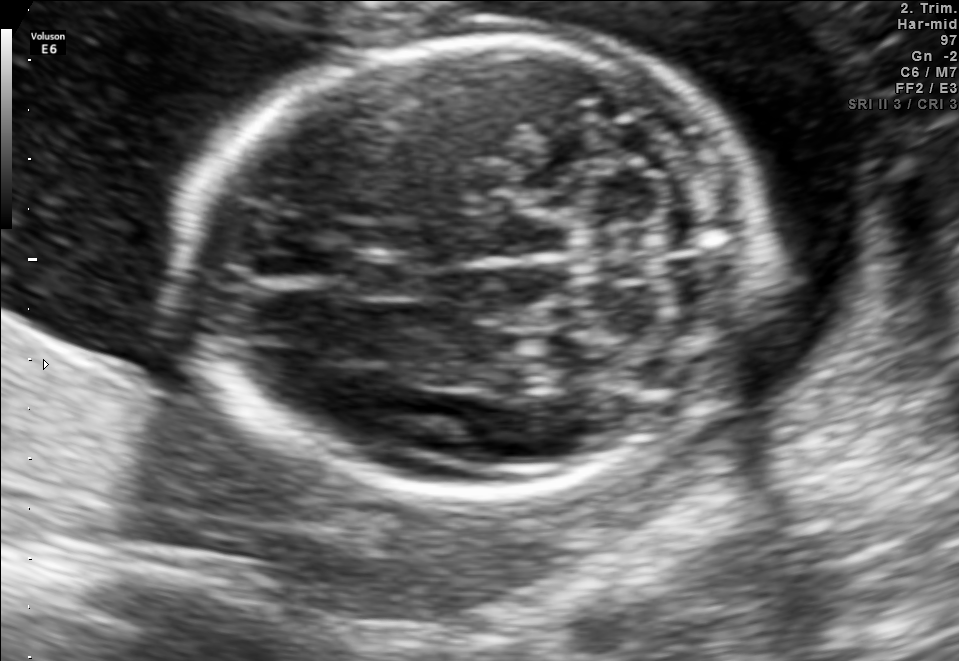
Fetal brain, trans-cerebellum plane. Where is the fetal head?

Head bounding box: [180,40,765,497]